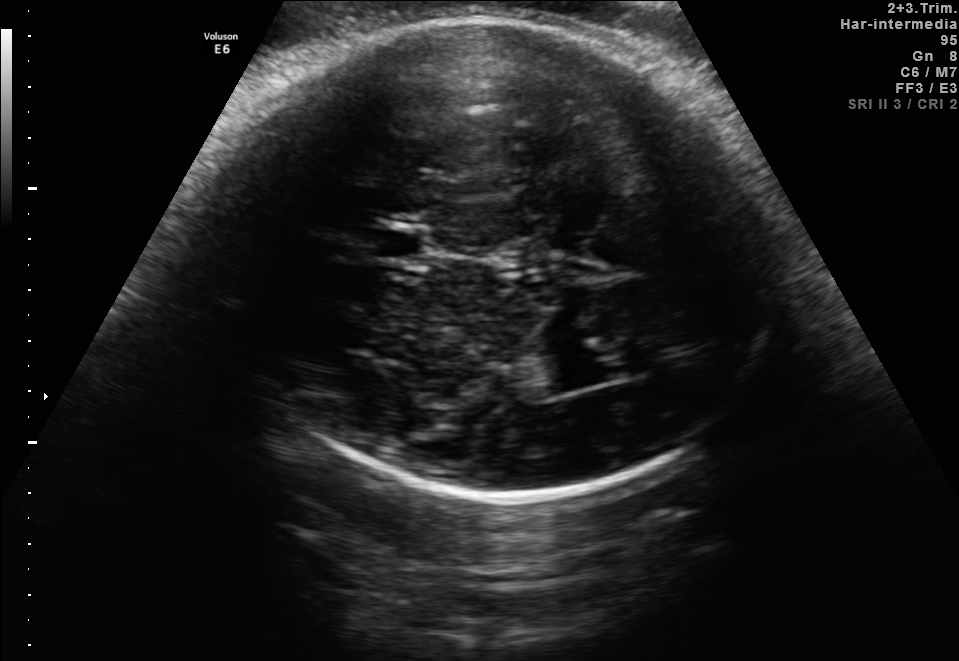
Identify the standard plane in this ultrasound image: fetal abdomen, fetal brain, fetal femur, fetal thorax, maternal cervix, or other. If it's fetal brain and one of the three standard brain planes (trans-thalamic, trans-cerebellum, trans-ventricular), name which.

Fetal brain (trans-thalamic plane)